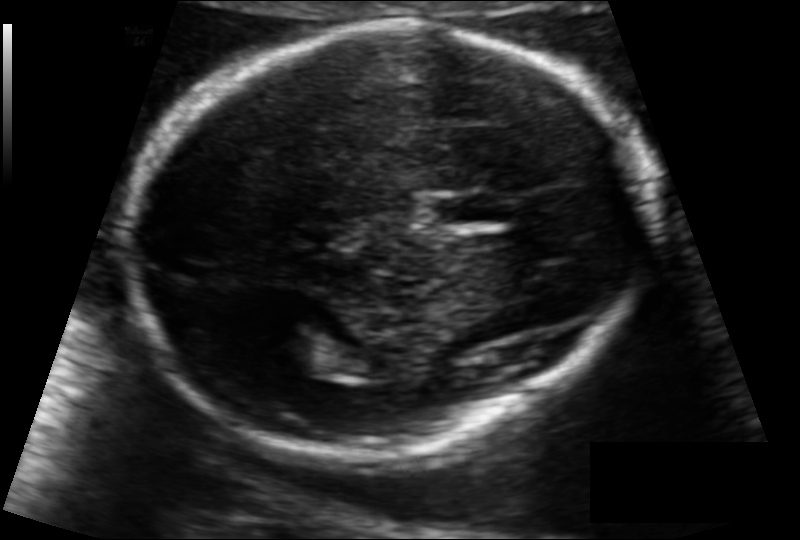
In this fetal head ultrasound, give bounding boxes for the head outline, cavum septum pellucidum (CSP), and lateral ventricle (LV), where visible. Image width: 88.7 mm.

Head: [125,22,647,453]
CSP: [433,195,505,225]
Lateral ventricle: [270,334,330,377]